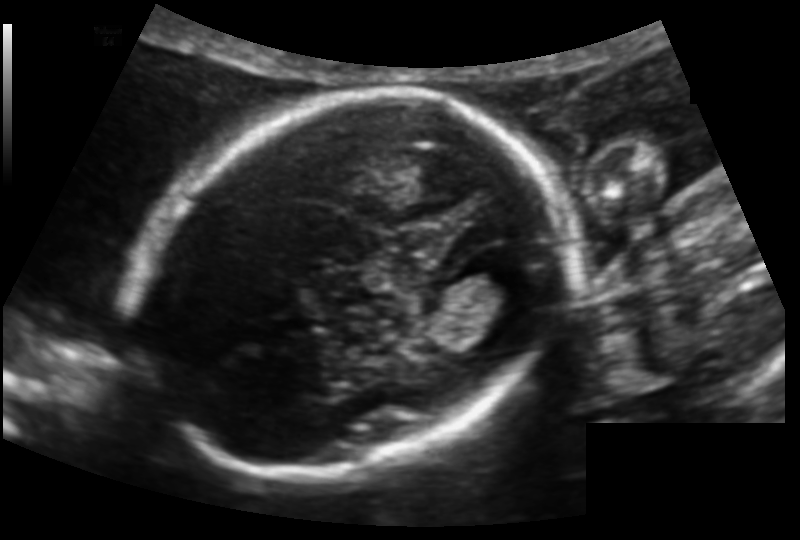
Estimate the fetal head circumference from this 2D ultrasound.

Head circumference: 159.1 mm (image width 98.5 mm).